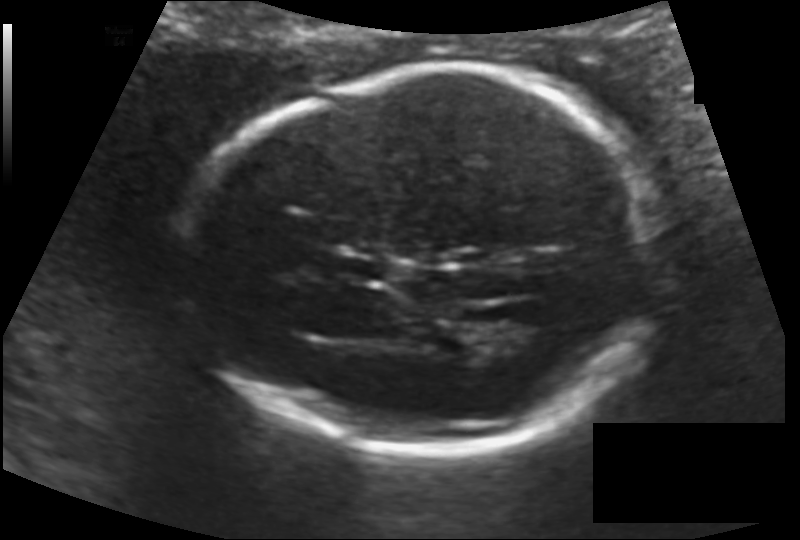
Fetal head ultrasound. Image width: 102.3 mm. Locate the fetal head.

Head: [189,67,661,453]